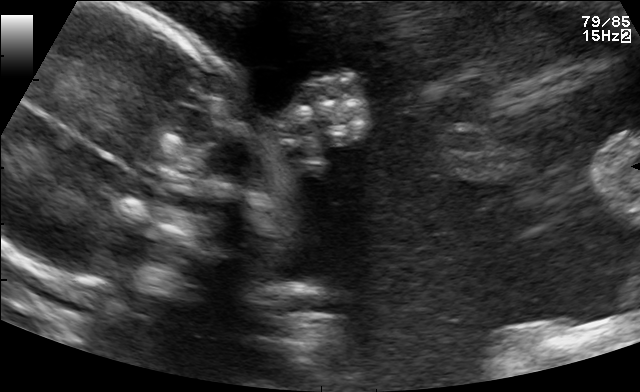
Classify this ultrasound image as one of these — fetal abdomen, fetal brain, fetal femur, fetal thorax, maternal cervix, or other. If it's fetal brain and one of the three standard brain planes (trans-thalamic, trans-cerebellum, trans-ventricular), name which.

Other